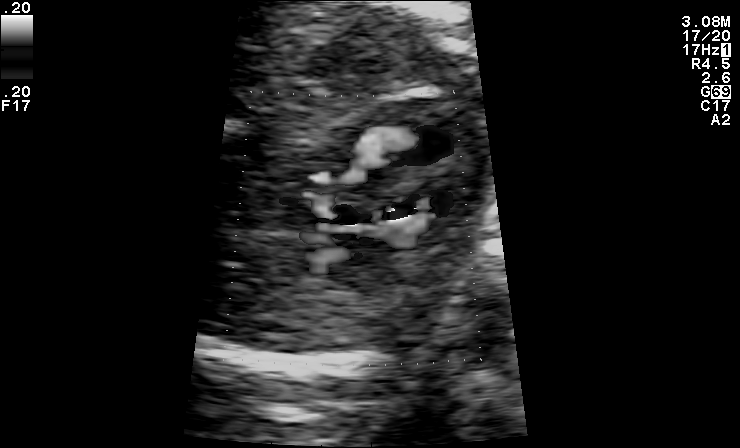
Classify this ultrasound image as one of these — fetal abdomen, fetal brain, fetal femur, fetal thorax, maternal cervix, or other. If it's fetal brain and one of the three standard brain planes (trans-thalamic, trans-cerebellum, trans-ventricular), name which.

Other